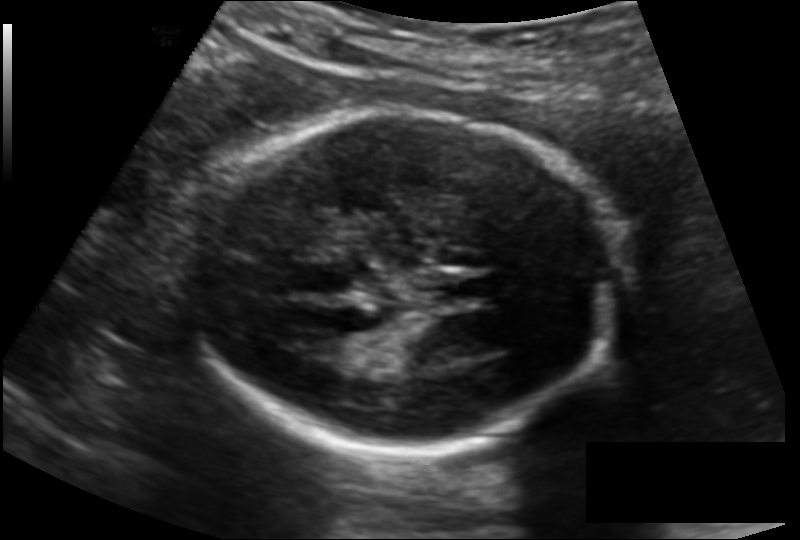
Fetal head ultrasound. Image width: 107.6 mm. Give [x1,y1,x2,y2] bounding boxes for each visible structure among: fetal head, CSP, LV.

Head: [191,112,626,454]